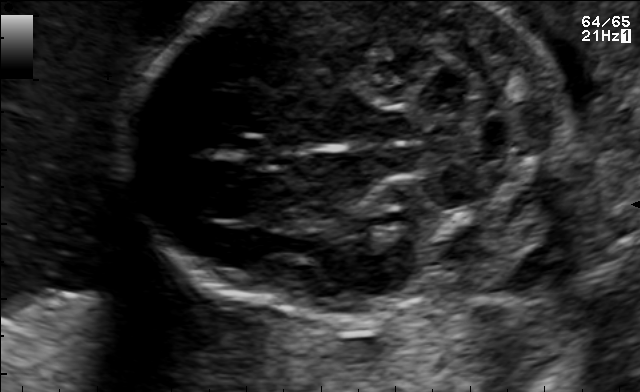
Fetal brain, trans-cerebellum plane. Locate the fetal head.

Head: [126,1,561,315]